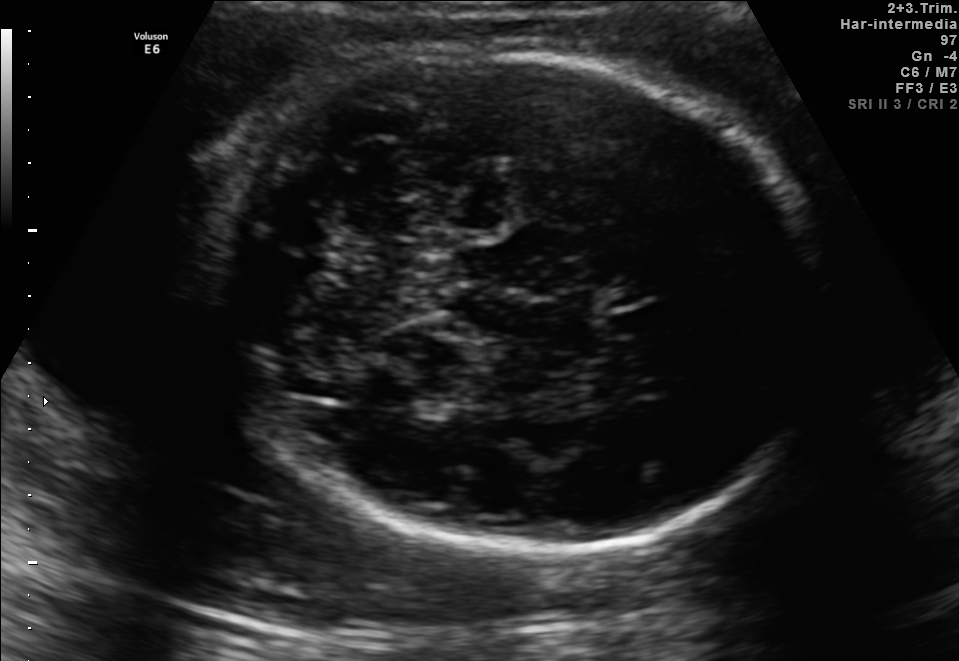
Fetal brain, trans-cerebellum plane. Locate the fetal head and, if visible, the cavum septum pellucidum (CSP) and lateral ventricle (LV). Give bounding boxes as [x1,y1,x2,y2].

Head: [220,53,823,552]